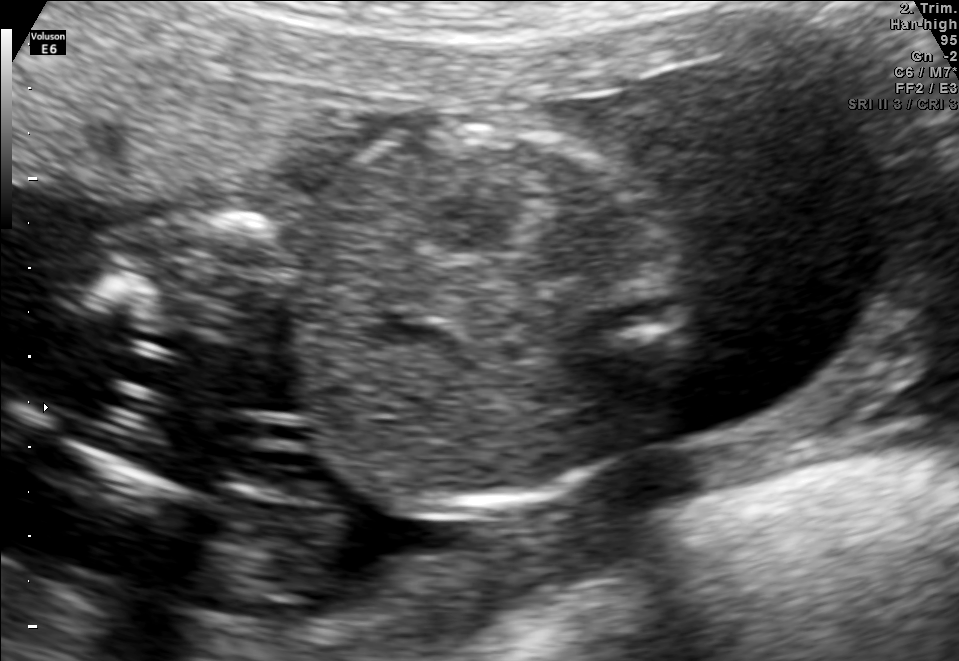
Which standard ultrasound plane is shown: fetal abdomen, fetal brain, fetal femur, fetal thorax, maternal cervix, or other? If it's fetal brain and one of the three standard brain planes (trans-thalamic, trans-cerebellum, trans-ventricular), name which.

Fetal abdomen